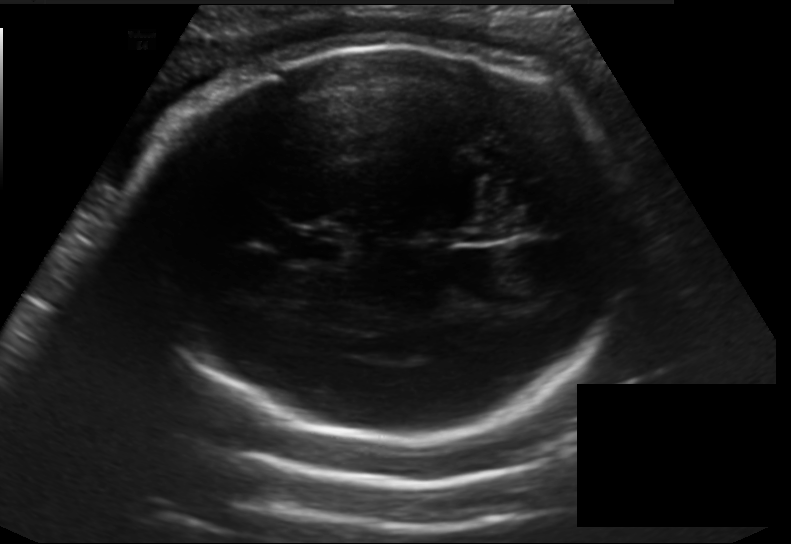
Fetal head ultrasound. Image width: 156.8 mm. Where is the cavum septum pellucidum?

CSP bounding box: [285,223,350,269]